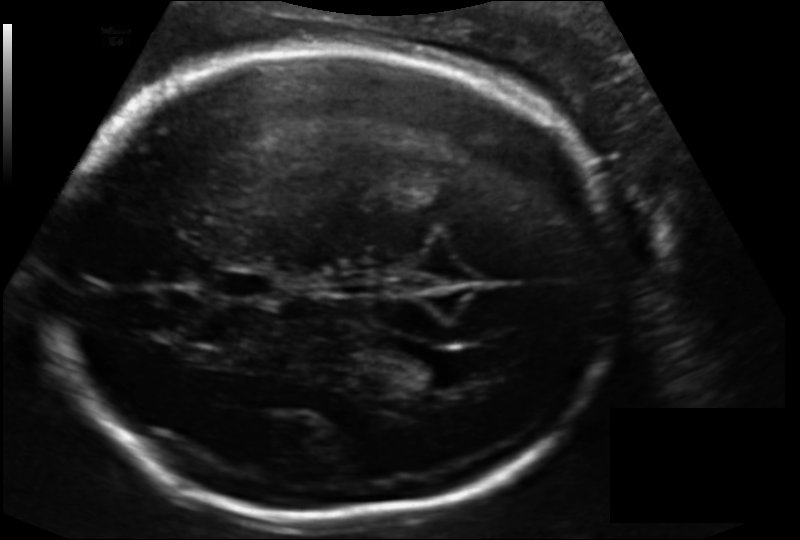
In this fetal head ultrasound, give the bounding box of the lateral ventricle. Image width: 124.7 mm.

[398,348,474,394]